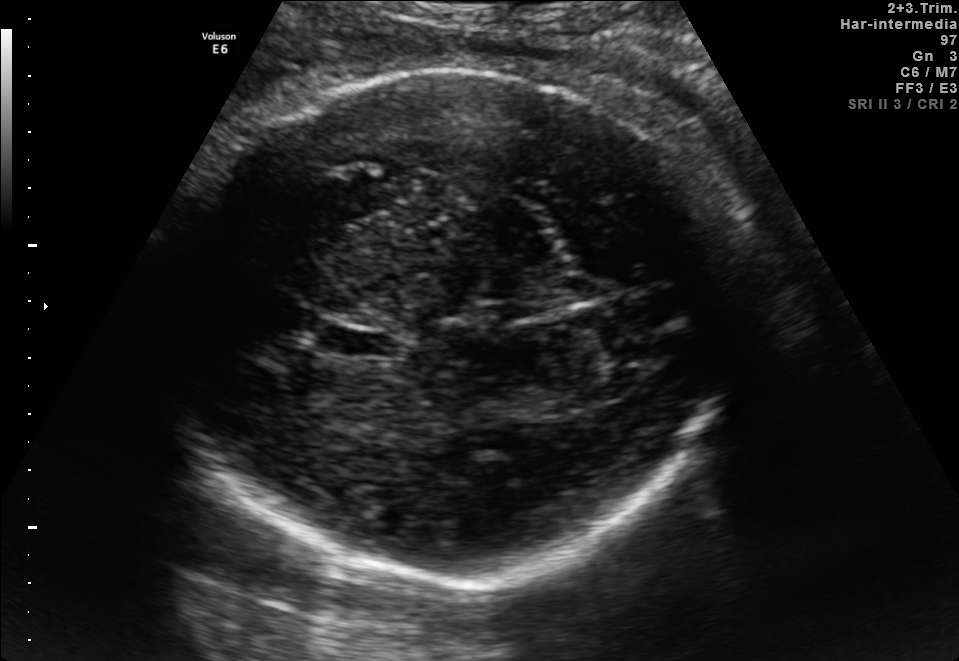
This is a 2D ultrasound frame. Does it show fetal abdomen, fetal brain, fetal femur, fetal thorax, maternal cervix, or other? If it's fetal brain and one of the three standard brain planes (trans-thalamic, trans-cerebellum, trans-ventricular), name which.

Fetal brain (trans-thalamic plane)